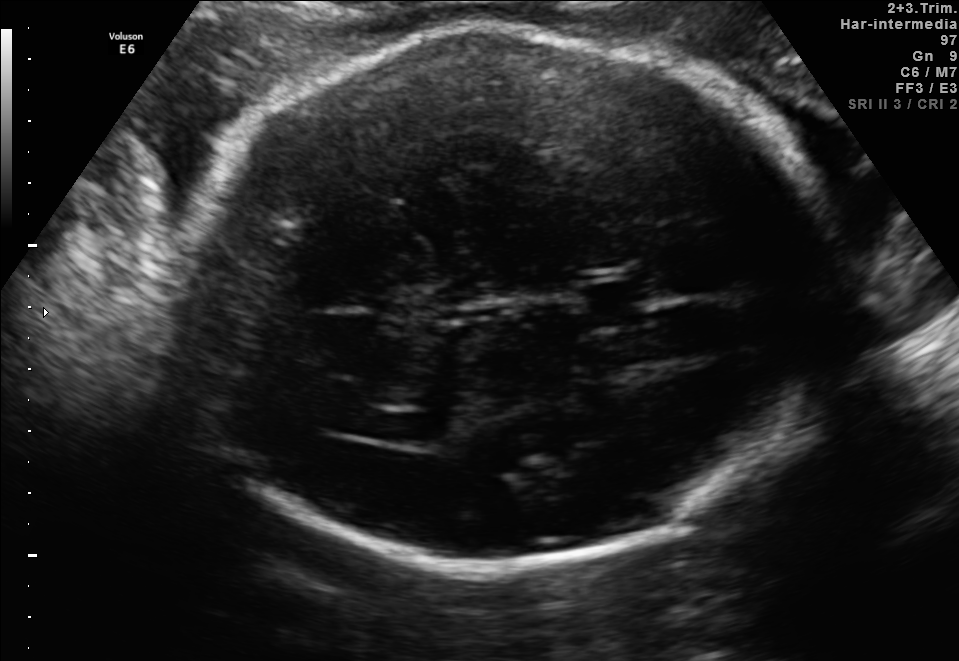
Fetal brain, trans-ventricular plane. Where is the fetal head?

Head bounding box: [161,17,856,576]